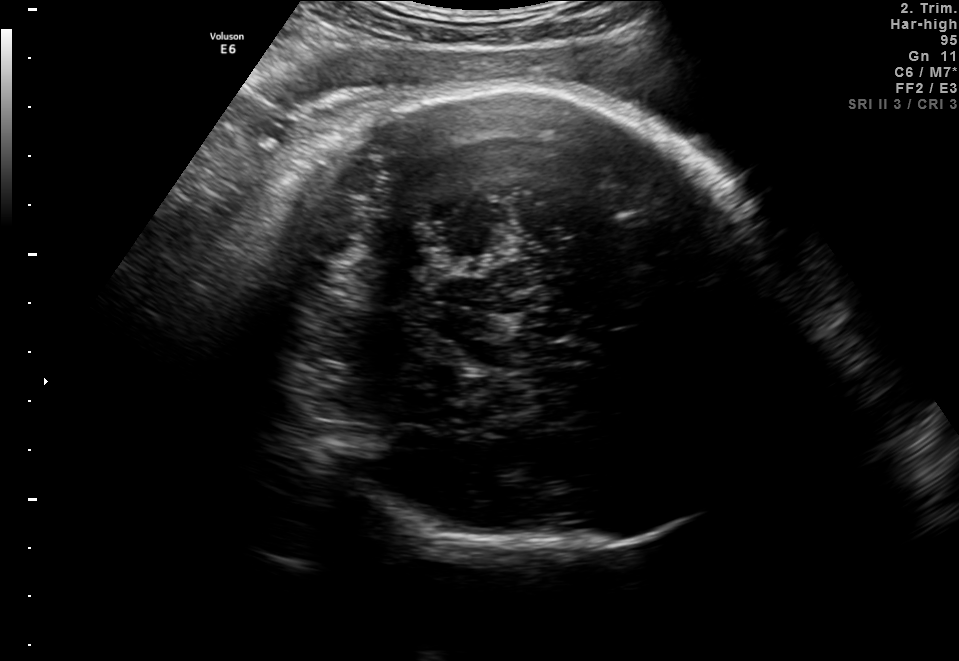
In this fetal brain, trans-thalamic plane, give bounding boxes for the head outline, cavum septum pellucidum (CSP), and lateral ventricle (LV), where visible.

Head: [246,88,787,555]